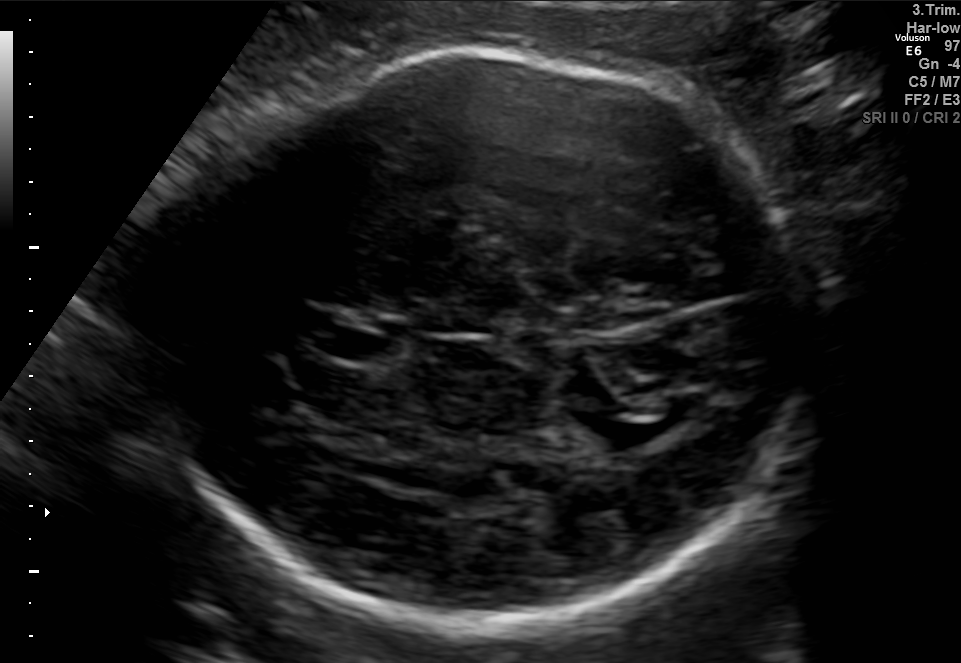
In this fetal brain, trans-thalamic plane, give bounding boxes for the head outline, cavum septum pellucidum (CSP), and lateral ventricle (LV), where visible.

Head: [143,52,824,627]
CSP: [314,320,389,368]
Lateral ventricle: [575,383,681,465]